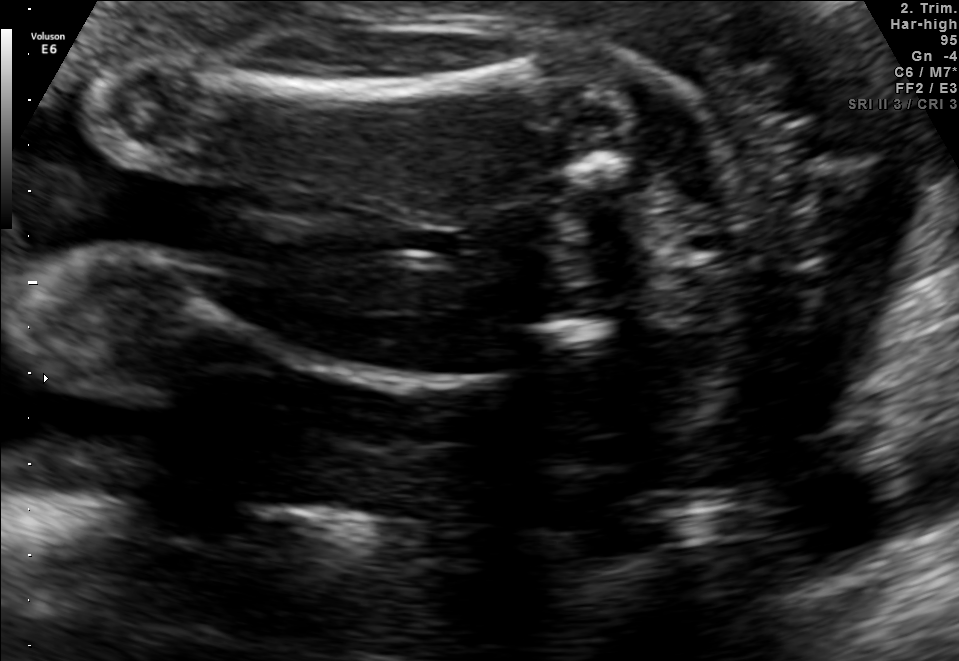
Which standard ultrasound plane is shown: fetal abdomen, fetal brain, fetal femur, fetal thorax, maternal cervix, or other? If it's fetal brain and one of the three standard brain planes (trans-thalamic, trans-cerebellum, trans-ventricular), name which.

Fetal femur